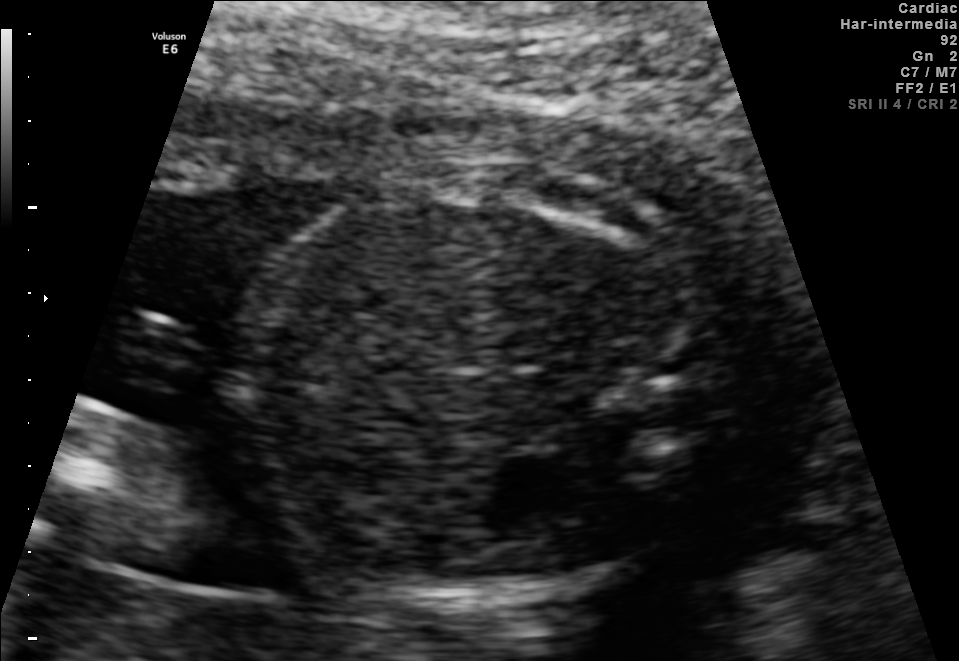
Identify the standard plane in this ultrasound image: fetal abdomen, fetal brain, fetal femur, fetal thorax, maternal cervix, or other. If it's fetal brain and one of the three standard brain planes (trans-thalamic, trans-cerebellum, trans-ventricular), name which.

Fetal abdomen